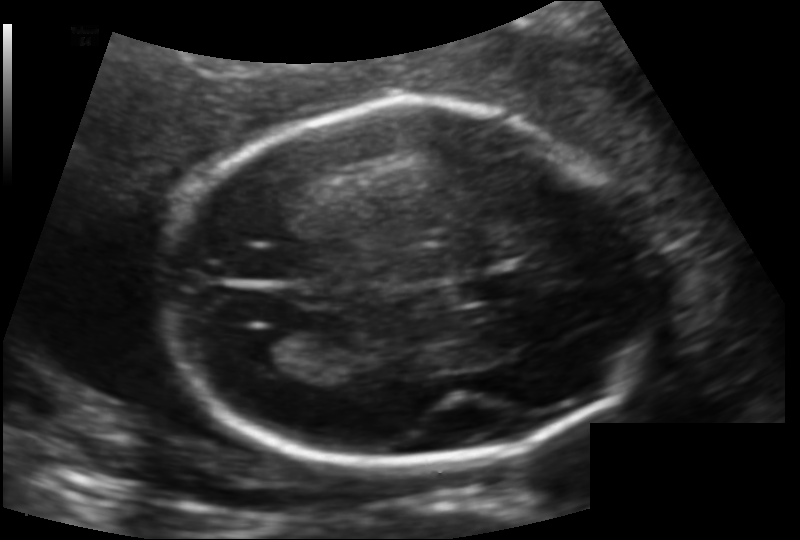
Estimate the fetal head circumference from this 2D ultrasound.

Head circumference: 185.7 mm (image width 106.2 mm).